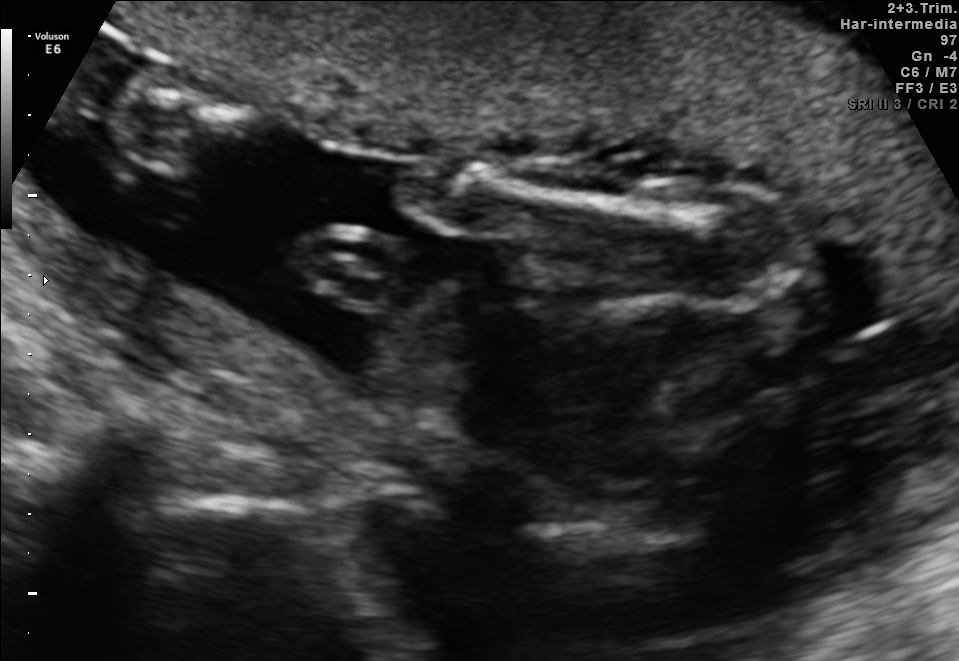
Classify this ultrasound image as one of these — fetal abdomen, fetal brain, fetal femur, fetal thorax, maternal cervix, or other. If it's fetal brain and one of the three standard brain planes (trans-thalamic, trans-cerebellum, trans-ventricular), name which.

Other